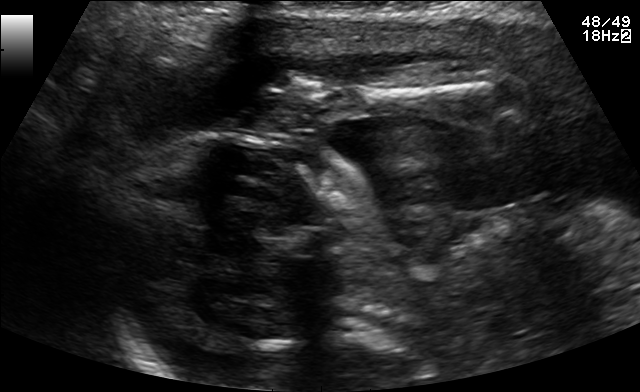
Classify this ultrasound image as one of these — fetal abdomen, fetal brain, fetal femur, fetal thorax, maternal cervix, or other. If it's fetal brain and one of the three standard brain planes (trans-thalamic, trans-cerebellum, trans-ventricular), name which.

Other